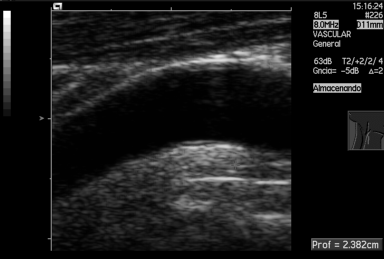
Which standard ultrasound plane is shown: fetal abdomen, fetal brain, fetal femur, fetal thorax, maternal cervix, or other? If it's fetal brain and one of the three standard brain planes (trans-thalamic, trans-cerebellum, trans-ventricular), name which.

Other